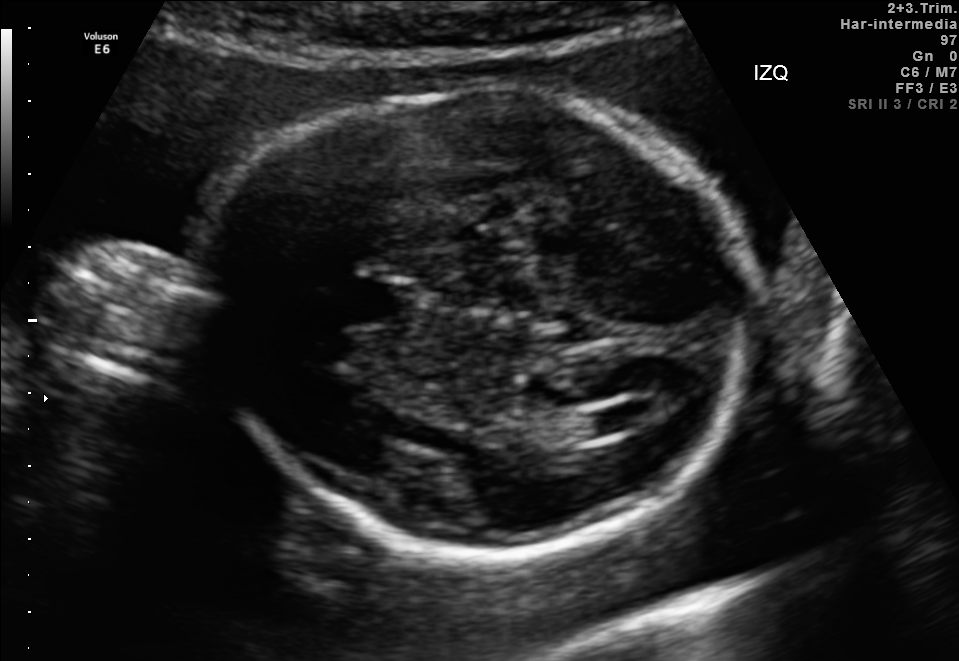
Fetal brain, trans-ventricular plane. Where is the lateral ventricle?

Lateral ventricle bounding box: [589,398,649,438]